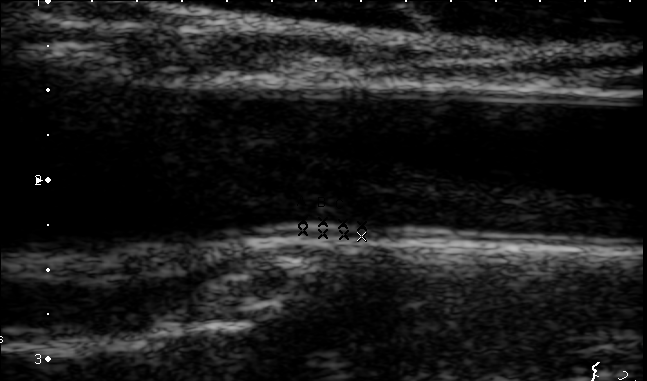
Which standard ultrasound plane is shown: fetal abdomen, fetal brain, fetal femur, fetal thorax, maternal cervix, or other? If it's fetal brain and one of the three standard brain planes (trans-thalamic, trans-cerebellum, trans-ventricular), name which.

Other